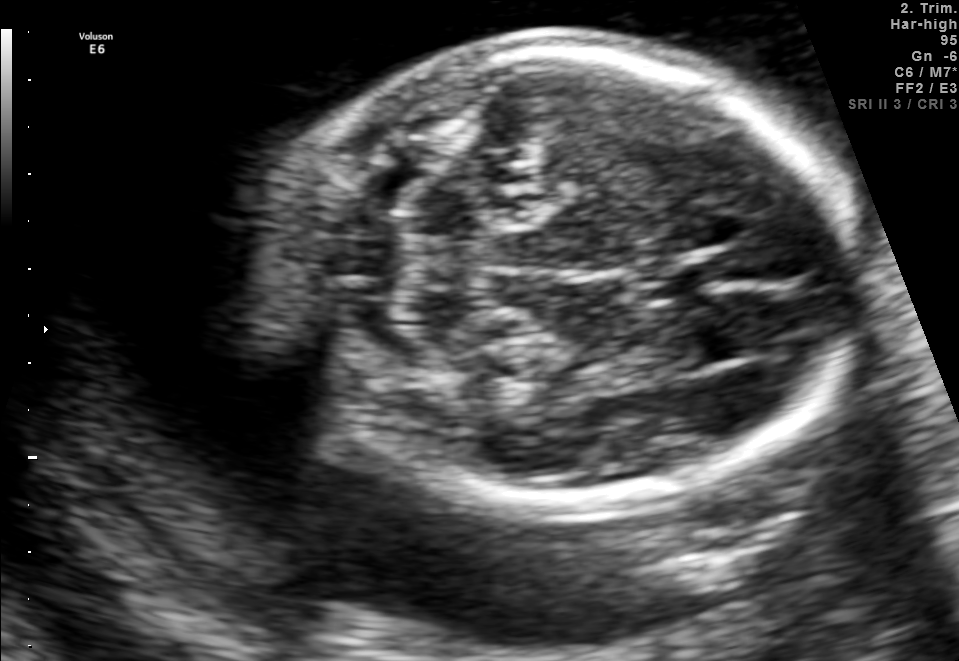
Fetal brain, trans-cerebellum plane. Give [x1,y1,x2,y2] bounding boxes for each visible structure among: fetal head, CSP, LV.

Head: [254,44,861,511]